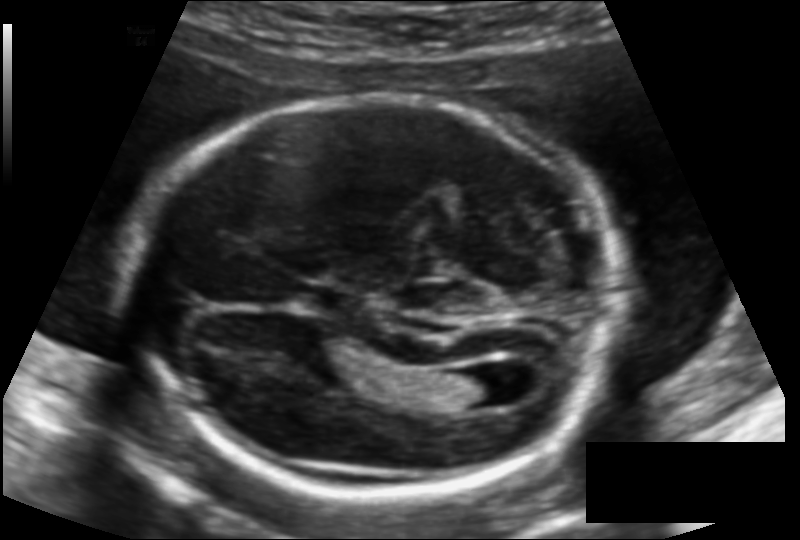
In this fetal head ultrasound, give the bounding box of the lateral ventricle. Image width: 99.7 mm.

[445,370,510,408]